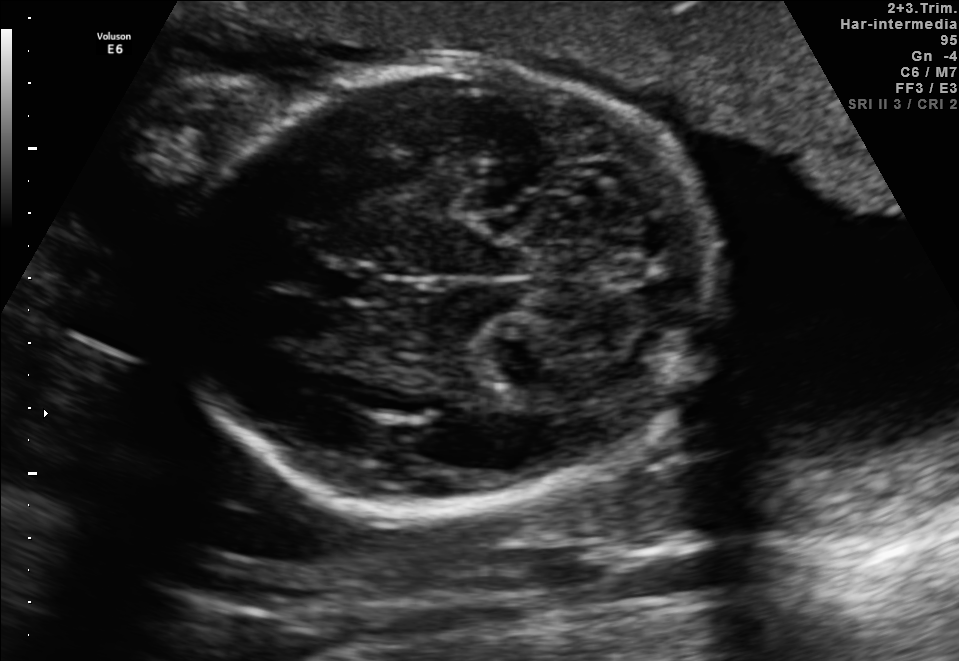
Fetal brain, trans-cerebellum plane. Locate the cavum septum pellucidum.

CSP: [319,262,382,305]